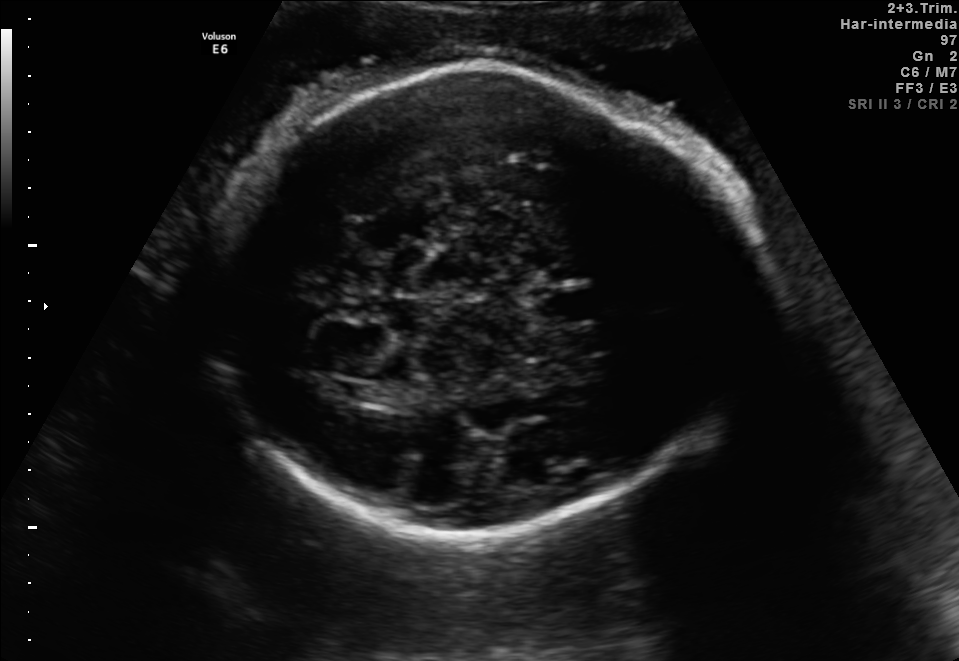
In this fetal brain, trans-thalamic plane, give the bounding box of the lateral ventricle.

[331,378,403,409]